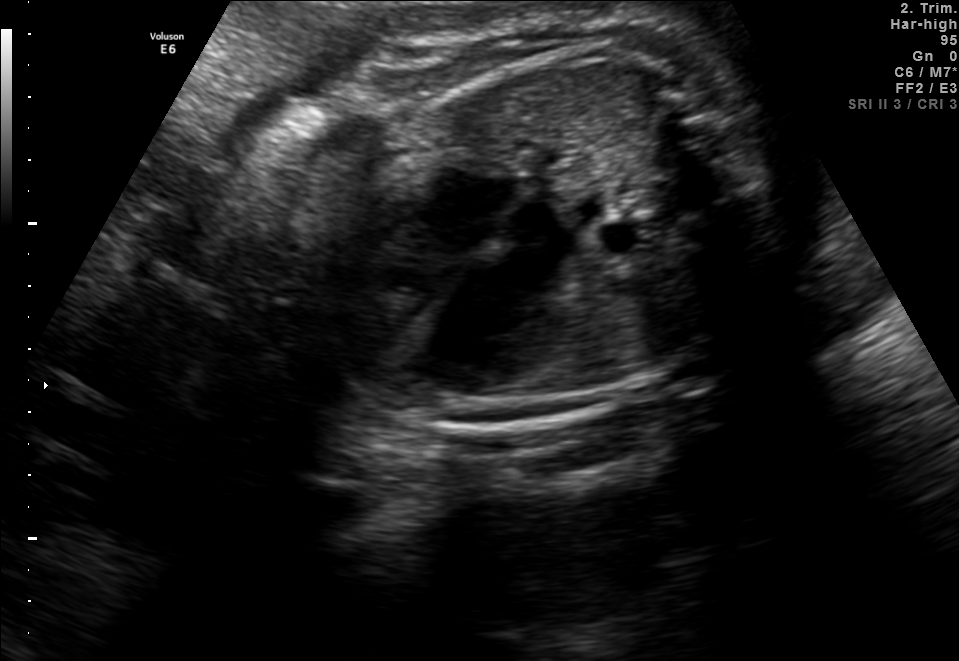
Identify the standard plane in this ultrasound image: fetal abdomen, fetal brain, fetal femur, fetal thorax, maternal cervix, or other. If it's fetal brain and one of the three standard brain planes (trans-thalamic, trans-cerebellum, trans-ventricular), name which.

Fetal thorax